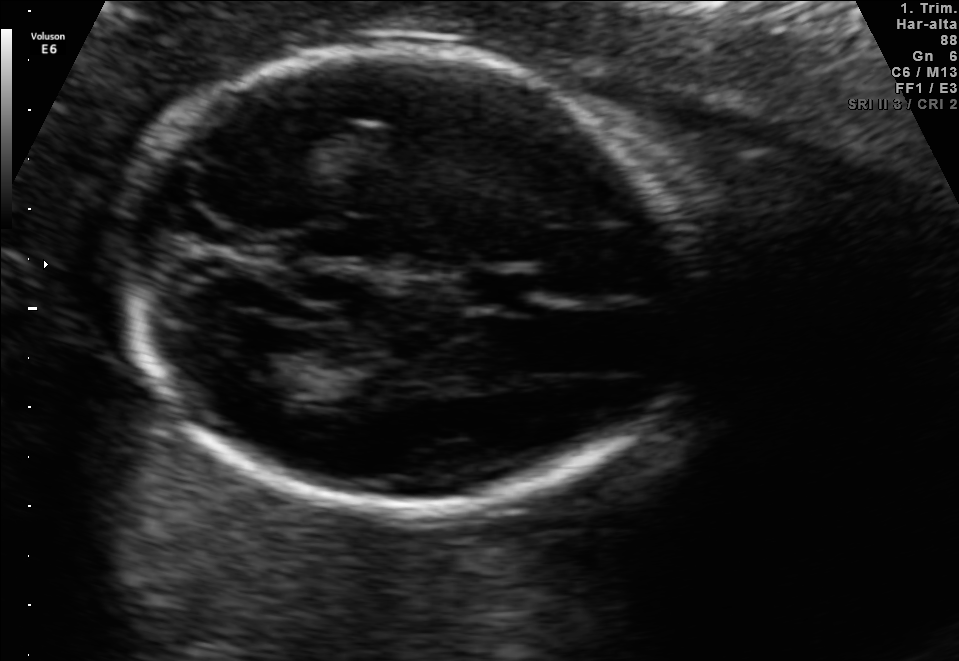
In this fetal brain, trans-thalamic plane, give the bounding box of the lateral ventricle.

[227,339,321,404]